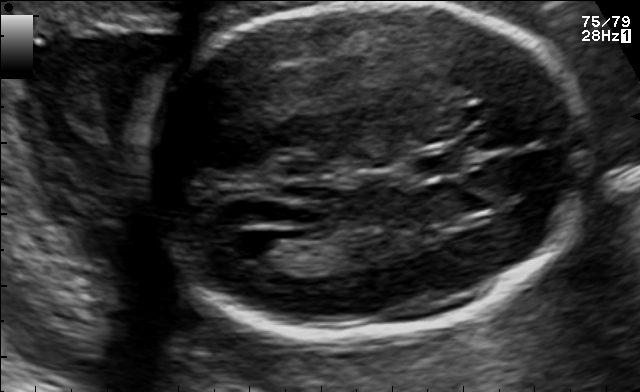
In this fetal brain, trans-ventricular plane, give bounding boxes for the head outline, cavum septum pellucidum (CSP), and lateral ventricle (LV), where visible.

Head: [123,2,606,346]
CSP: [396,138,485,184]
Lateral ventricle: [217,226,287,264]